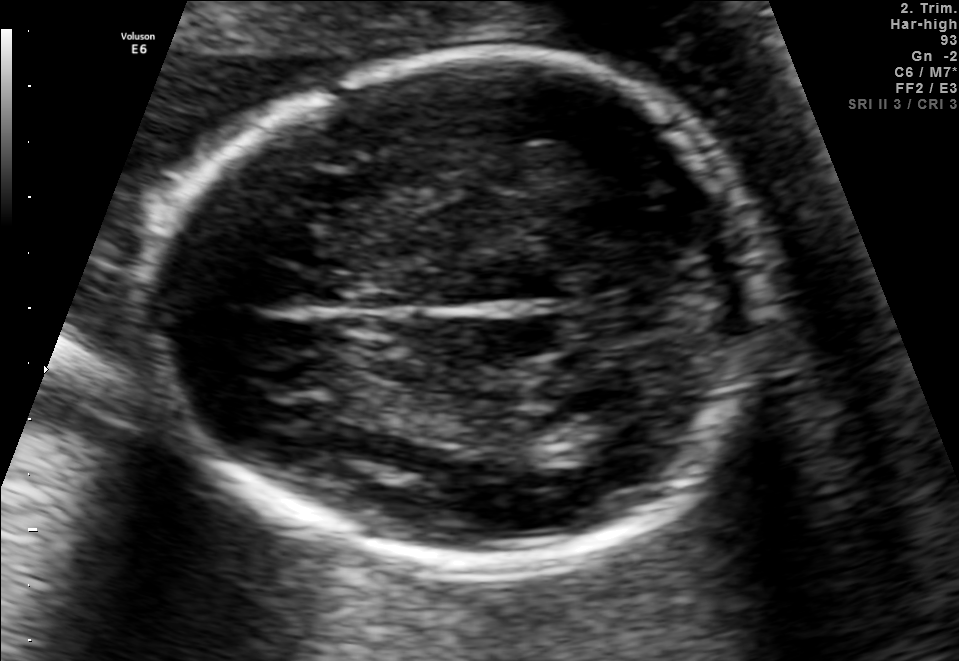
In this fetal brain, trans-thalamic plane, give the bounding box of the fetal head.

[153,57,768,570]